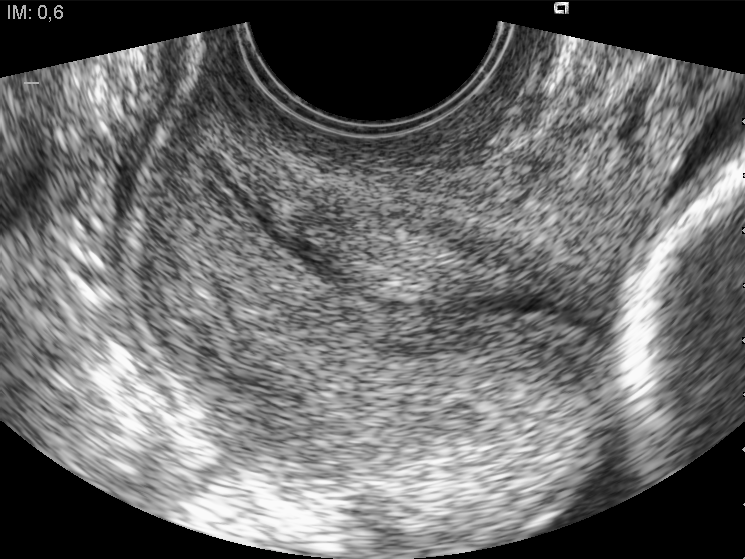
Classify this ultrasound image as one of these — fetal abdomen, fetal brain, fetal femur, fetal thorax, maternal cervix, or other. If it's fetal brain and one of the three standard brain planes (trans-thalamic, trans-cerebellum, trans-ventricular), name which.

Maternal cervix